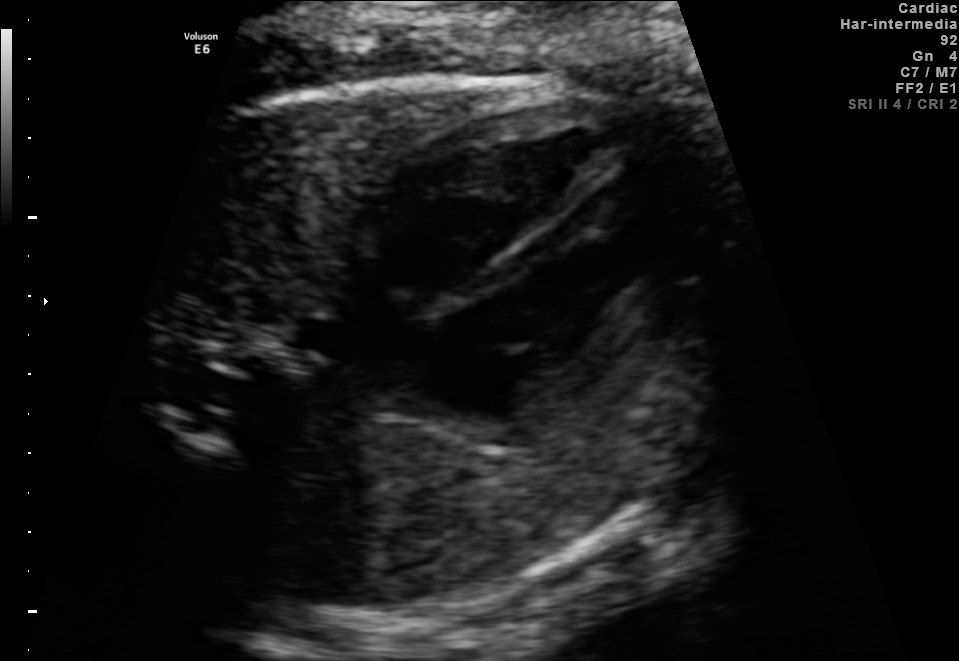
Classify this ultrasound image as one of these — fetal abdomen, fetal brain, fetal femur, fetal thorax, maternal cervix, or other. If it's fetal brain and one of the three standard brain planes (trans-thalamic, trans-cerebellum, trans-ventricular), name which.

Fetal thorax